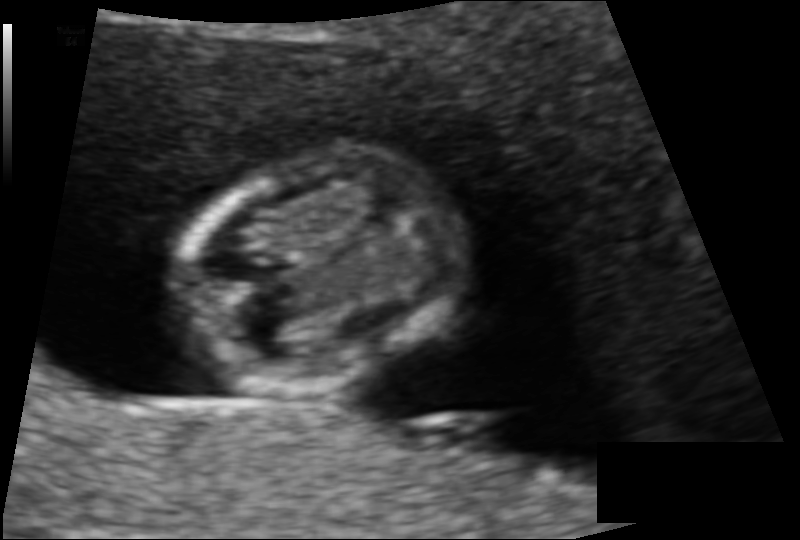
Estimate the fetal head circumference from this 2D ultrasound. Image width: 68.5 mm.

Head circumference: 74.0 mm.